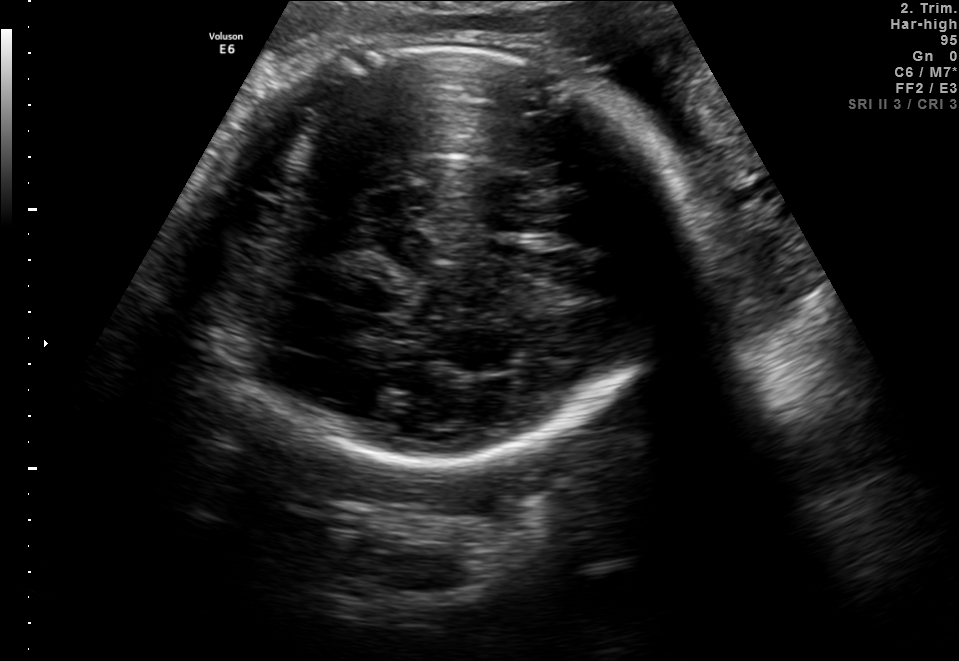
Fetal brain, trans-thalamic plane. Give [x1,y1,x2,y2] bounding boxes for each visible structure among: fetal head, CSP, LV.

Head: [179,43,674,464]